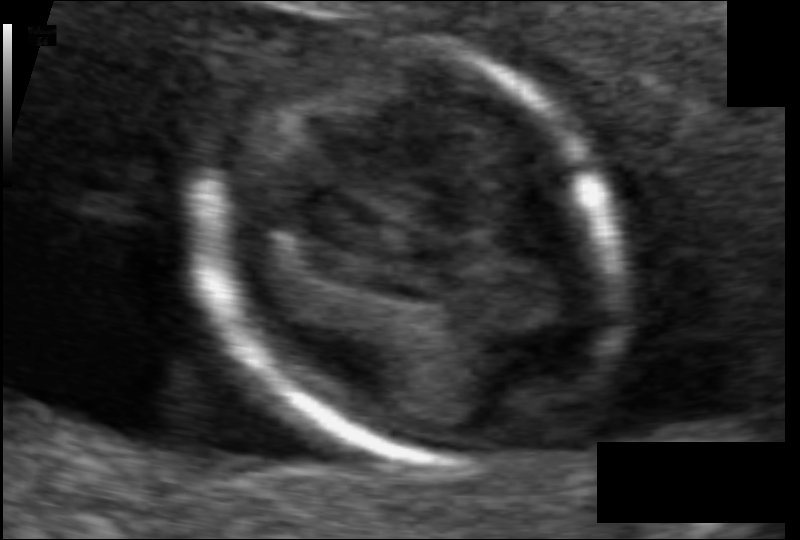
Measure the fetal head circumference shown in this ultrasound image. Image width: 48.9 mm.

Head circumference: 82.6 mm.